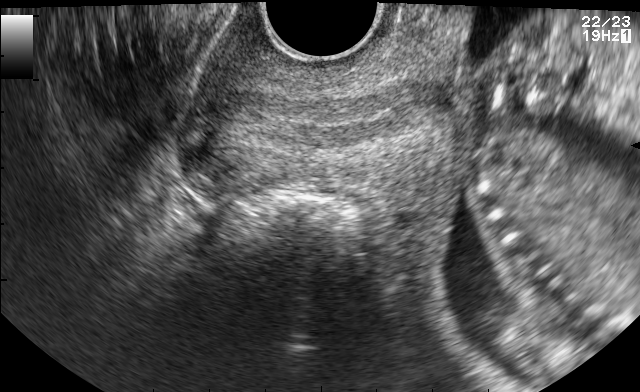
Identify the standard plane in this ultrasound image: fetal abdomen, fetal brain, fetal femur, fetal thorax, maternal cervix, or other. If it's fetal brain and one of the three standard brain planes (trans-thalamic, trans-cerebellum, trans-ventricular), name which.

Maternal cervix